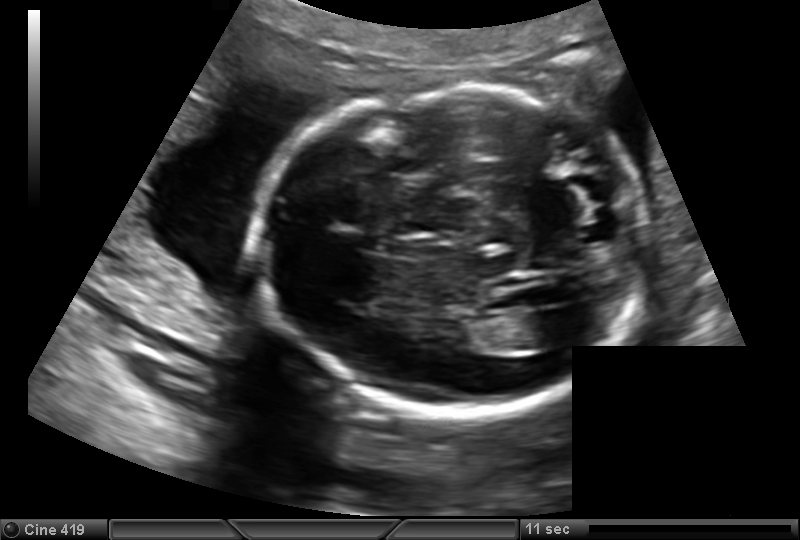
In this fetal head ultrasound, give the bounding box of the fetal head. Image width: 120.7 mm.

[257,87,647,414]